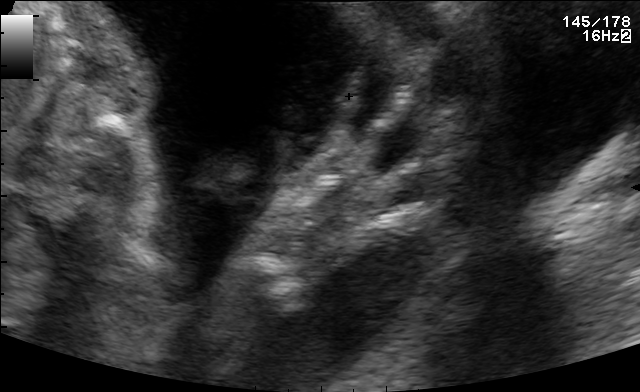
Identify the standard plane in this ultrasound image: fetal abdomen, fetal brain, fetal femur, fetal thorax, maternal cervix, or other. If it's fetal brain and one of the three standard brain planes (trans-thalamic, trans-cerebellum, trans-ventricular), name which.

Other